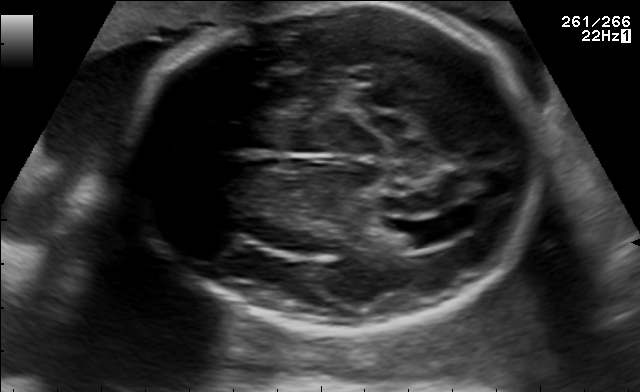
Fetal brain, trans-ventricular plane. Give [x1,y1,x2,y2] bounding boxes for each visible structure among: fetal head, CSP, LV.

Head: [125,4,552,332]
Lateral ventricle: [392,211,465,256]